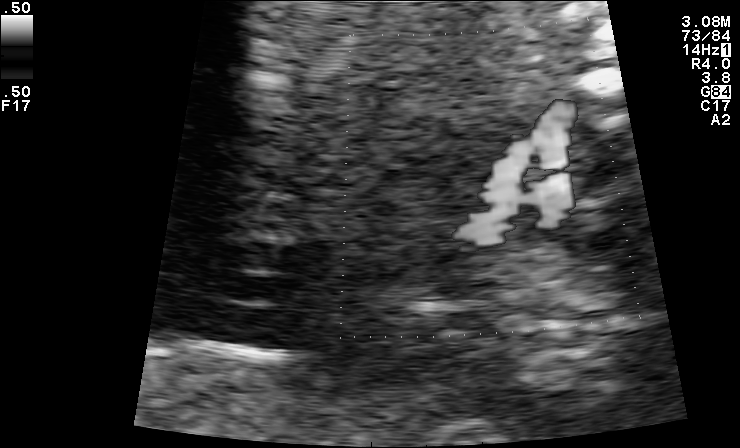
Identify the standard plane in this ultrasound image: fetal abdomen, fetal brain, fetal femur, fetal thorax, maternal cervix, or other. If it's fetal brain and one of the three standard brain planes (trans-thalamic, trans-cerebellum, trans-ventricular), name which.

Other